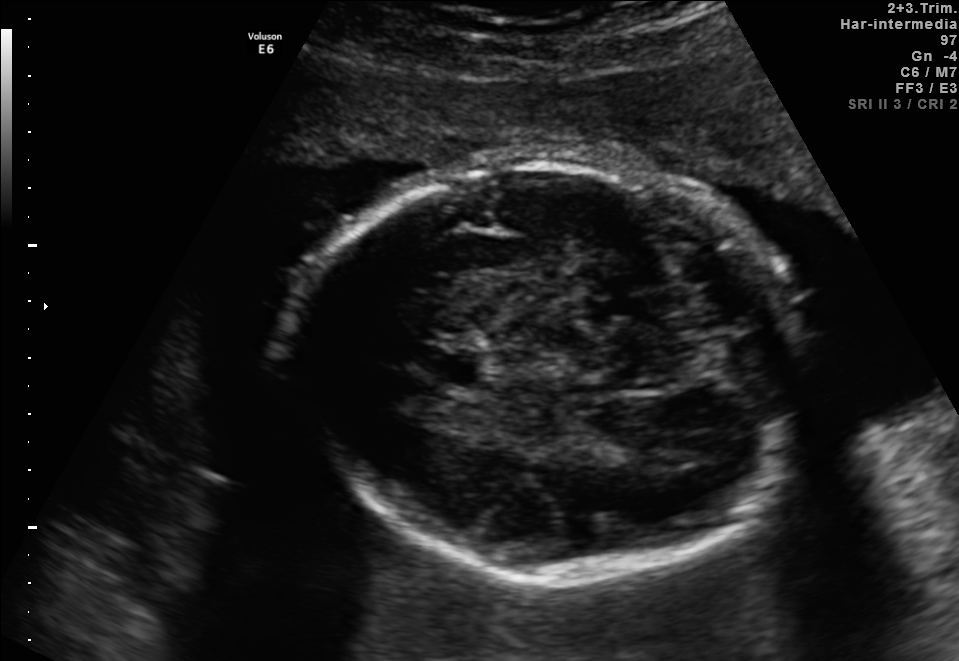
Fetal brain, trans-thalamic plane. Where is the fetal head?

Head bounding box: [302,159,805,580]